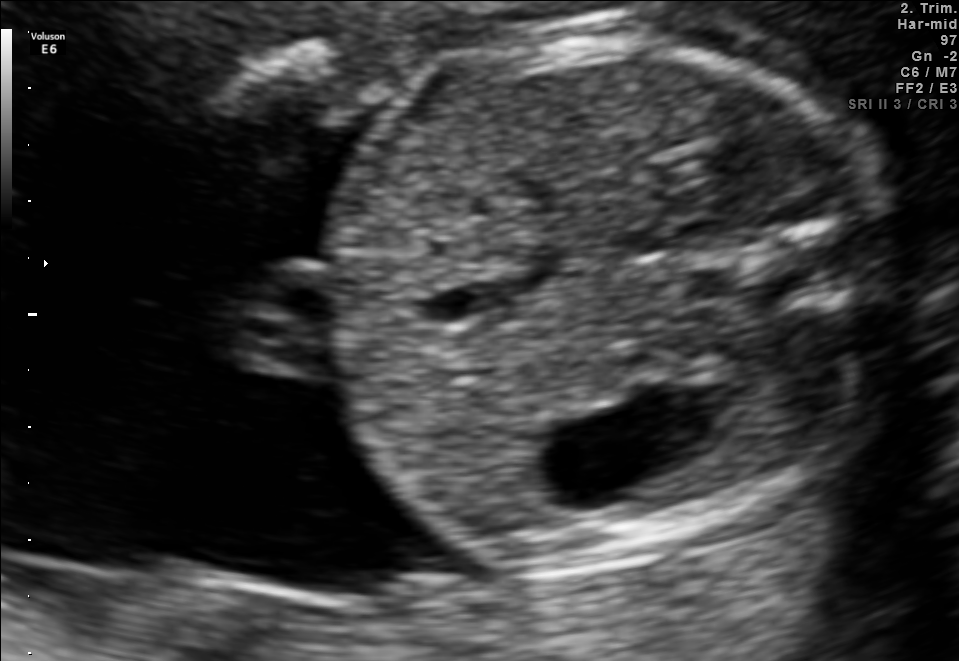
Identify the standard plane in this ultrasound image: fetal abdomen, fetal brain, fetal femur, fetal thorax, maternal cervix, or other. If it's fetal brain and one of the three standard brain planes (trans-thalamic, trans-cerebellum, trans-ventricular), name which.

Fetal abdomen